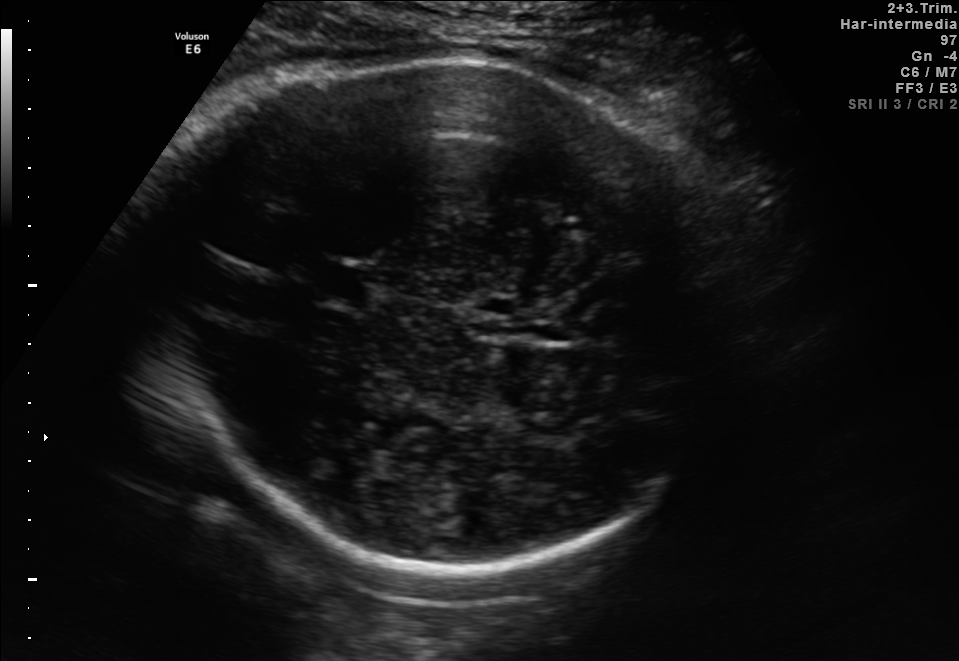
Fetal brain, trans-thalamic plane. Locate the fetal head.

Head: [126,56,733,573]